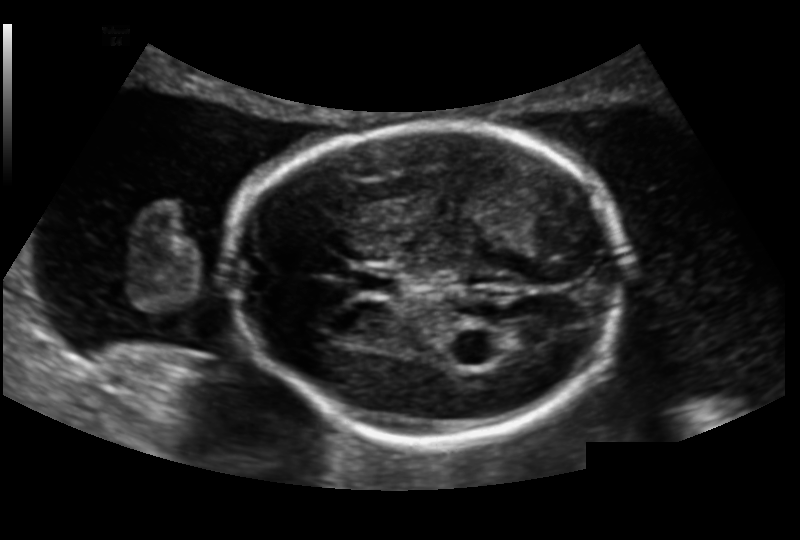
From this fetal ultrasound, estimate the head circumference (image width 121.1 mm).

Head circumference: 172.0 mm.